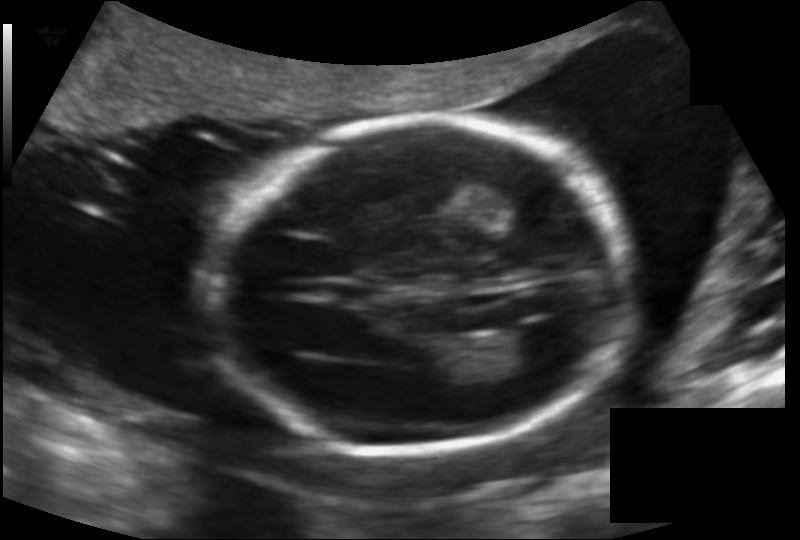
Fetal head ultrasound. Image width: 113.7 mm. Where is the fetal head?

Head bounding box: [204,119,634,449]